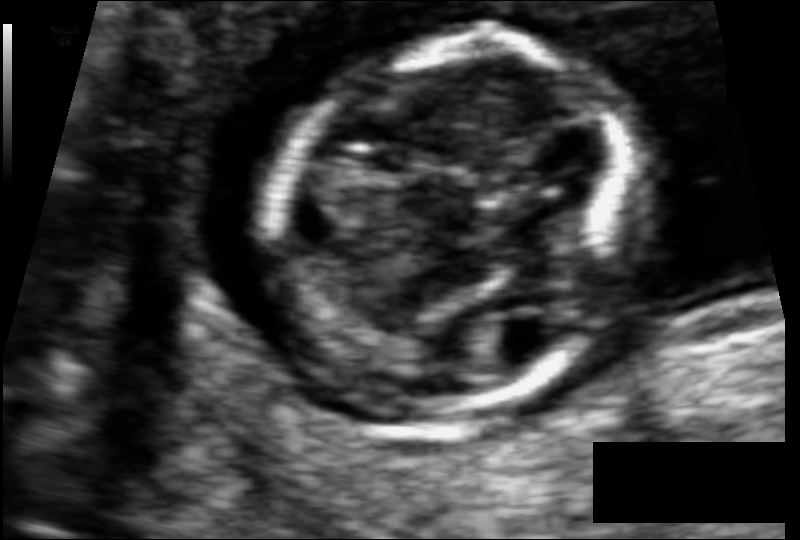
Fetal head ultrasound. Image width: 49.9 mm. Locate the fetal head.

Head: [269,33,636,415]